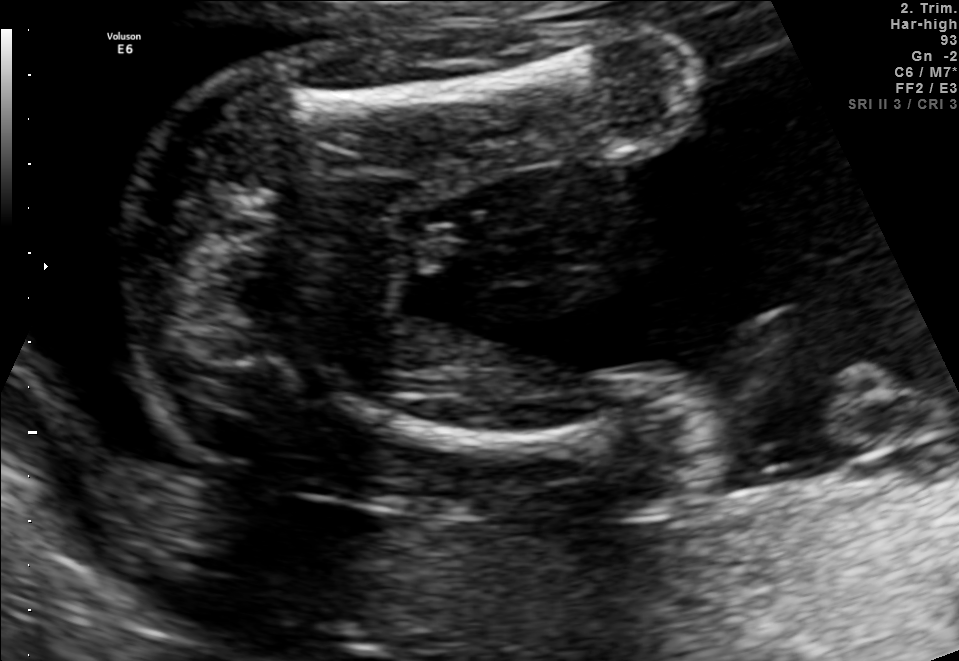
Identify the standard plane in this ultrasound image: fetal abdomen, fetal brain, fetal femur, fetal thorax, maternal cervix, or other. If it's fetal brain and one of the three standard brain planes (trans-thalamic, trans-cerebellum, trans-ventricular), name which.

Fetal femur